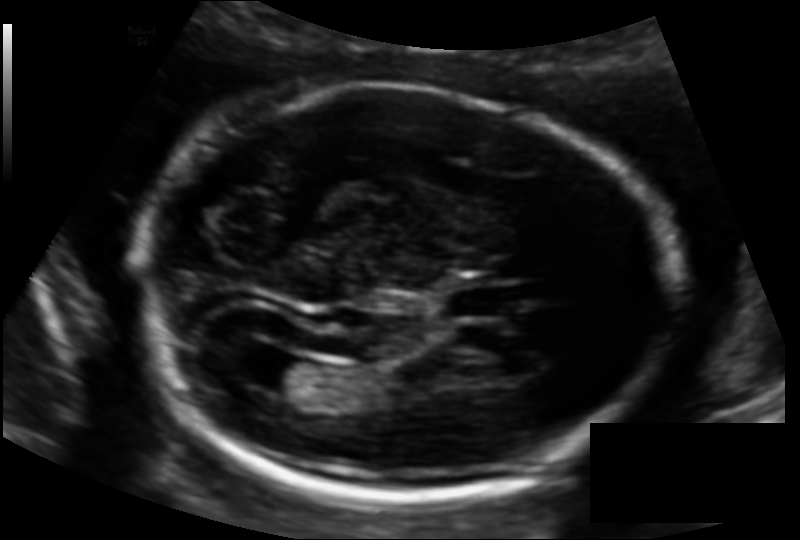
Fetal head ultrasound. Image width: 103.6 mm. Give [x1,y1,x2,y2] bounding boxes for each visible structure among: fetal head, CSP, LV.

Head: [148,84,667,498]
CSP: [442,276,517,320]
Lateral ventricle: [250,347,322,403]